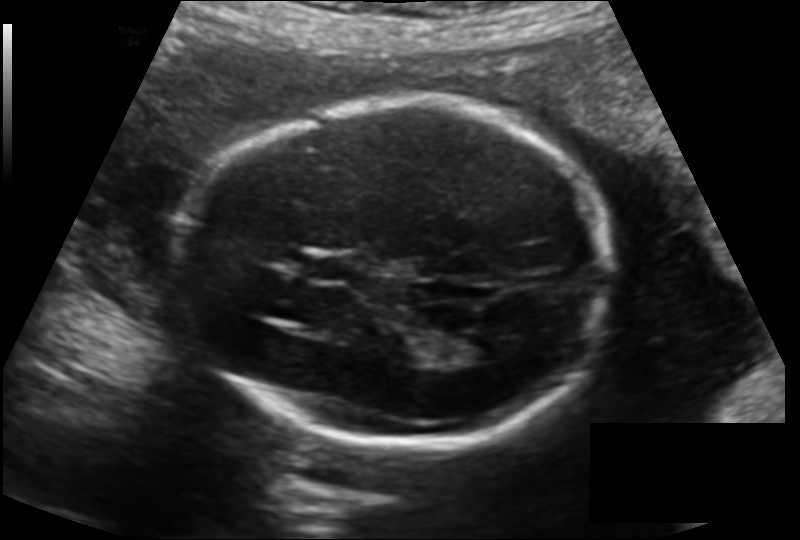
Fetal head ultrasound. Image width: 115.3 mm. Where is the fetal head?

Head bounding box: [177,101,610,444]